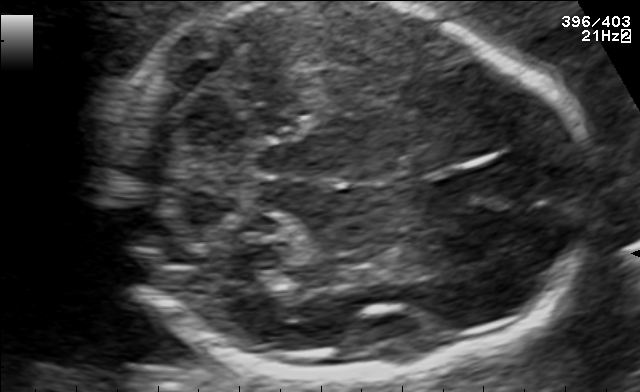
In this fetal brain, trans-cerebellum plane, give the bounding box of the fetal head.

[101,2,590,378]